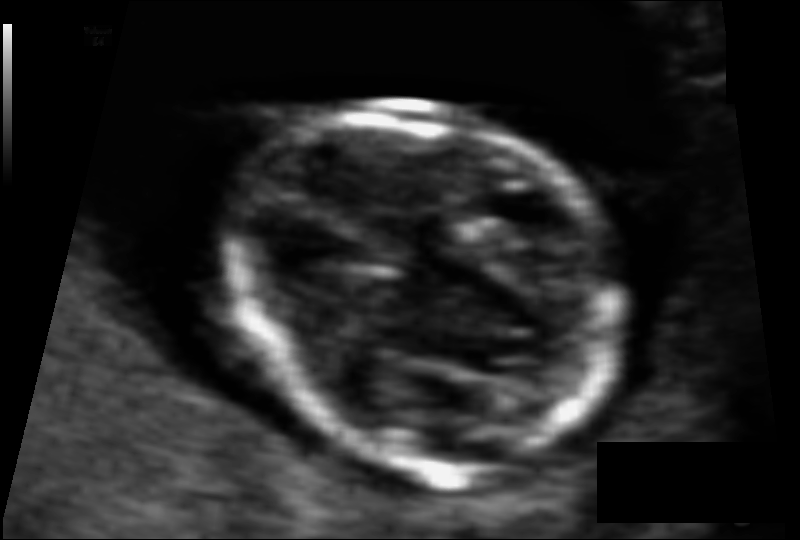
In this fetal head ultrasound, give the bounding box of the fetal head. Image width: 50.5 mm.

[231,100,624,472]